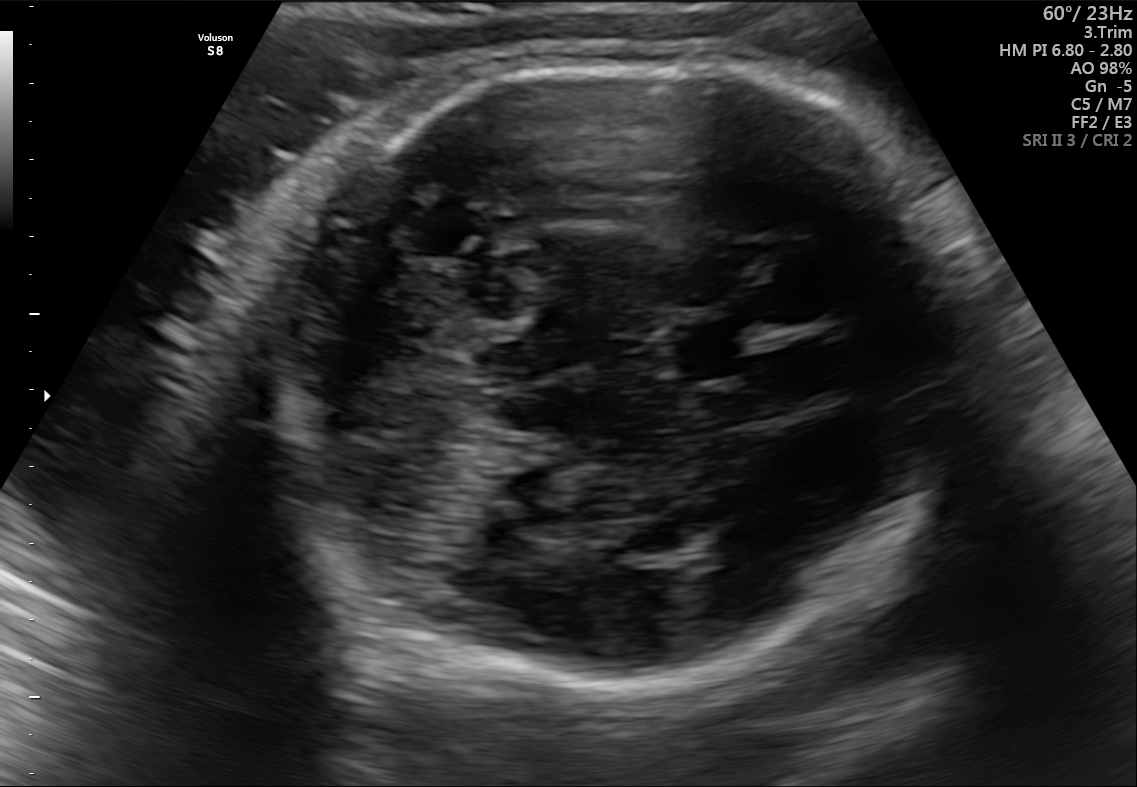
Fetal brain, trans-cerebellum plane. Give [x1,y1,x2,y2] bounding boxes for each visible structure among: fetal head, CSP, LV.

Head: [263,58,964,681]
CSP: [656,306,764,391]